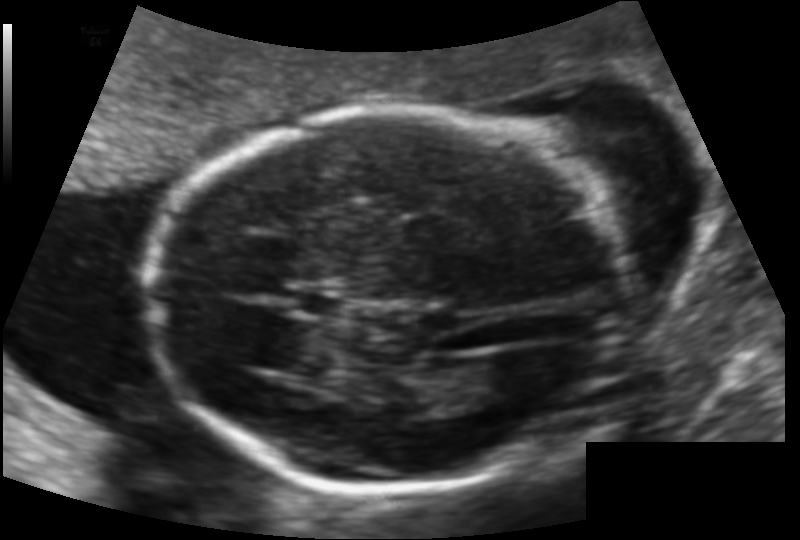
From this fetal ultrasound, estimate the head circumference (image width 94.5 mm).

Head circumference: 163.6 mm.